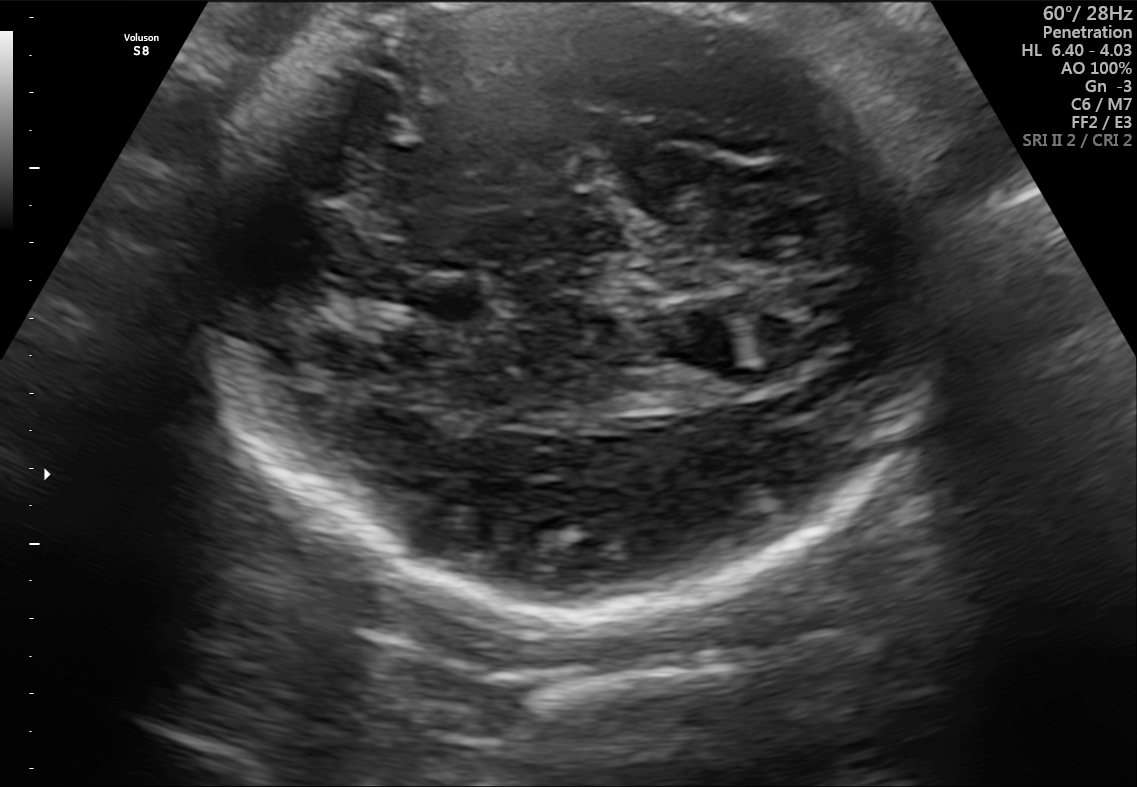
Fetal brain, trans-thalamic plane. Where is the cavum septum pellucidum?

CSP bounding box: [408,276,487,316]